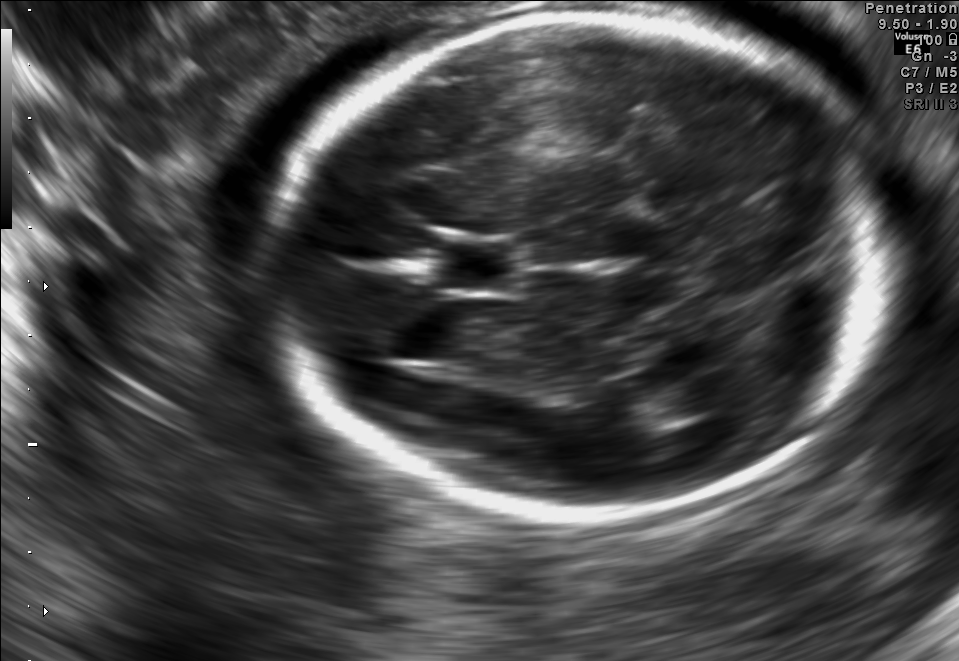
In this fetal brain, trans-thalamic plane, give the bounding box of the fetal head.

[272,12,899,521]